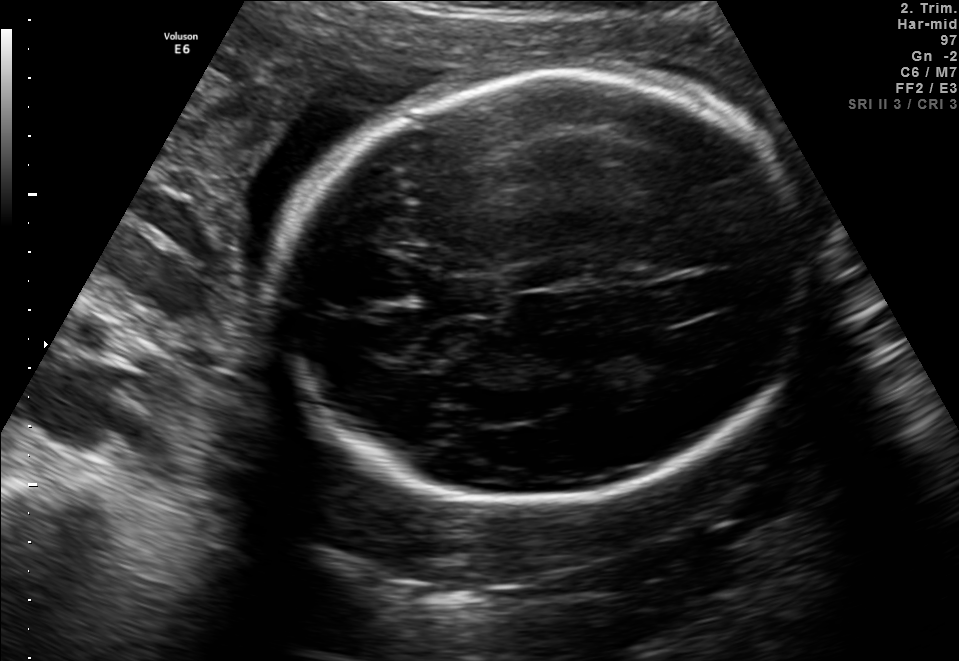
Classify this ultrasound image as one of these — fetal abdomen, fetal brain, fetal femur, fetal thorax, maternal cervix, or other. If it's fetal brain and one of the three standard brain planes (trans-thalamic, trans-cerebellum, trans-ventricular), name which.

Fetal brain (trans-ventricular plane)